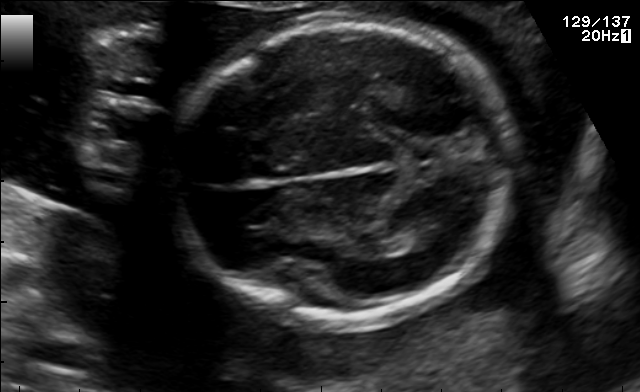
Fetal brain, trans-thalamic plane. Give [x1,y1,x2,y2] bounding boxes for each visible structure among: fetal head, CSP, LV.

Head: [171,25,515,323]
Lateral ventricle: [395,218,449,254]